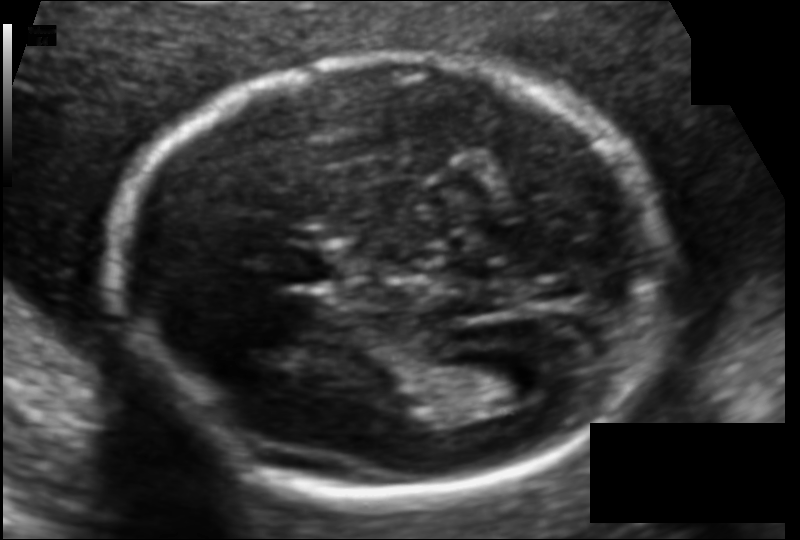
In this fetal head ultrasound, give the bounding box of the fetal head. Image width: 83.5 mm.

[113,56,668,498]